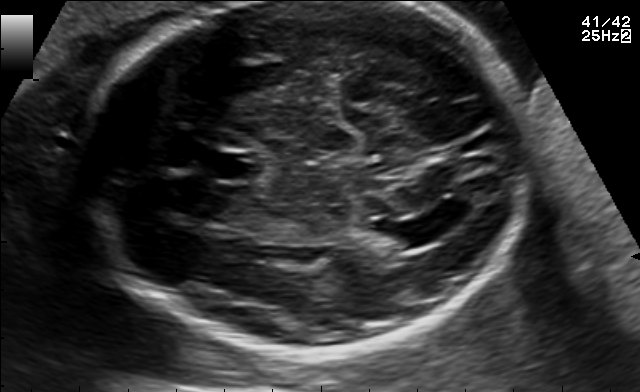
Fetal brain, trans-ventricular plane. Give [x1,y1,x2,y2] bounding boxes for each visible structure among: CSP, LV.

CSP: [197,150,263,183]
Lateral ventricle: [377,211,445,258]